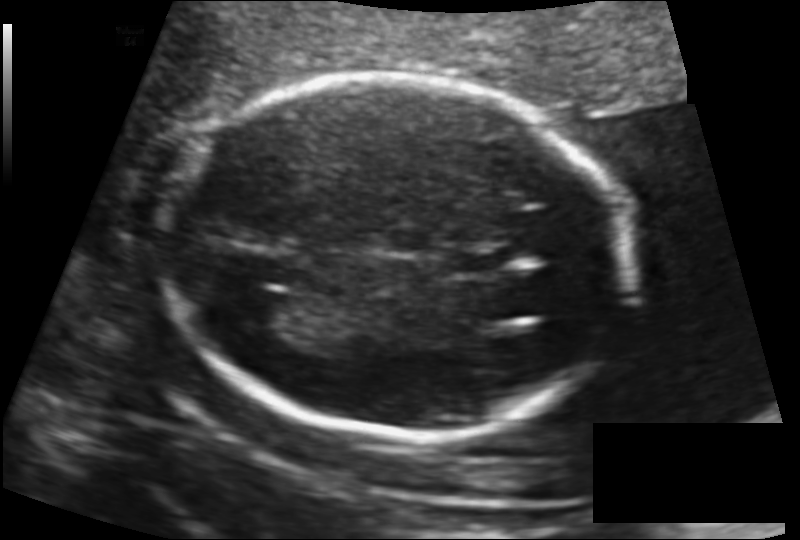
In this fetal head ultrasound, give the bounding box of the lateral ventricle. Image width: 104.1 mm.

[231,285,309,340]